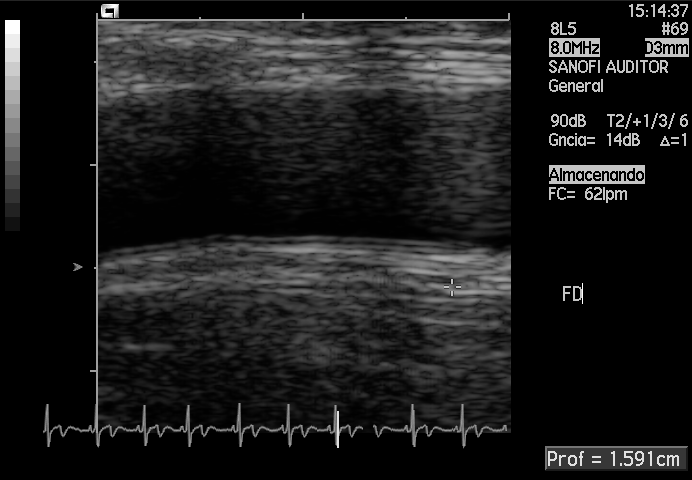
Classify this ultrasound image as one of these — fetal abdomen, fetal brain, fetal femur, fetal thorax, maternal cervix, or other. If it's fetal brain and one of the three standard brain planes (trans-thalamic, trans-cerebellum, trans-ventricular), name which.

Other